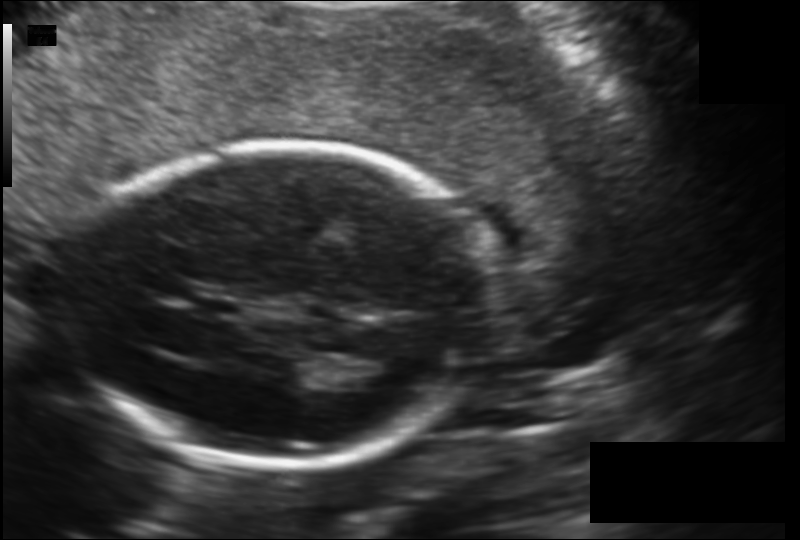
Estimate the fetal head circumference from this 2D ultrasound.

Head circumference: 174.8 mm (image width 117.3 mm).